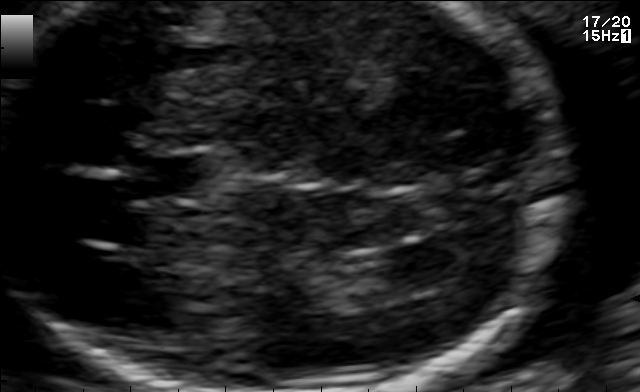
Fetal brain, trans-ventricular plane. Locate the lateral ventricle.

Lateral ventricle: [374,231,477,298]